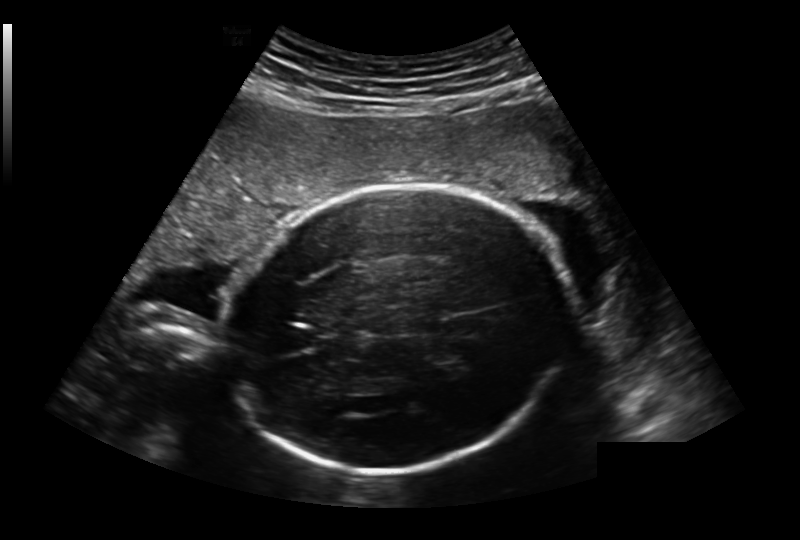
Fetal head ultrasound. Image width: 188.6 mm. Give [x1,y1,x2,y2] bounding boxes for each visible structure among: fetal head, CSP, LV.

Head: [227,184,571,472]